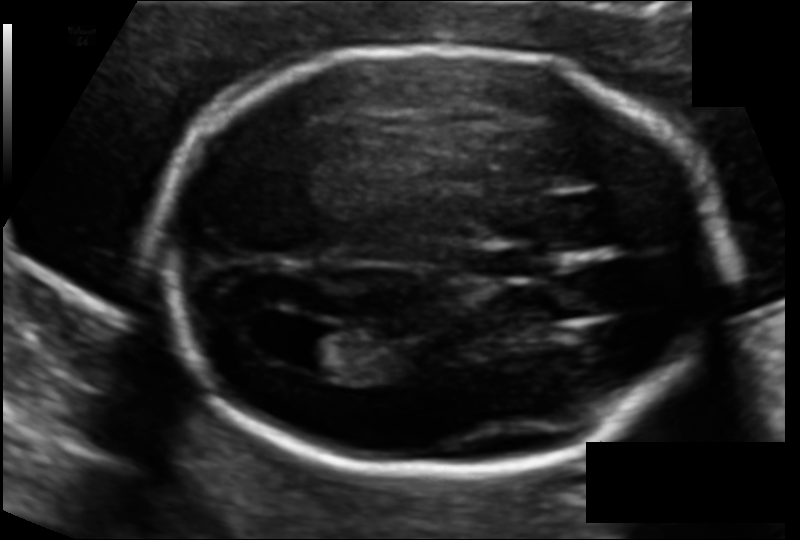
Fetal head ultrasound. Image width: 89.4 mm. Where is the lateral ventricle?

Lateral ventricle bounding box: [291,320,371,384]